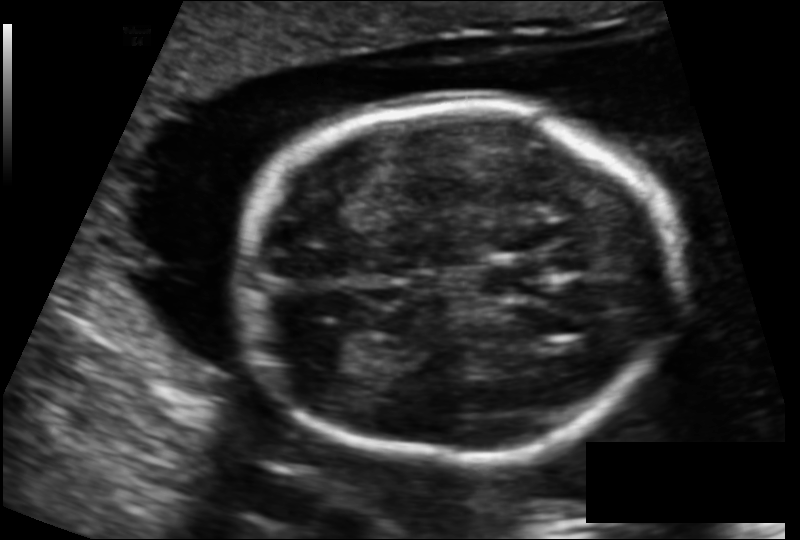
What is the fetal head circumference? Image width is 104.4 mm.

166.7 mm